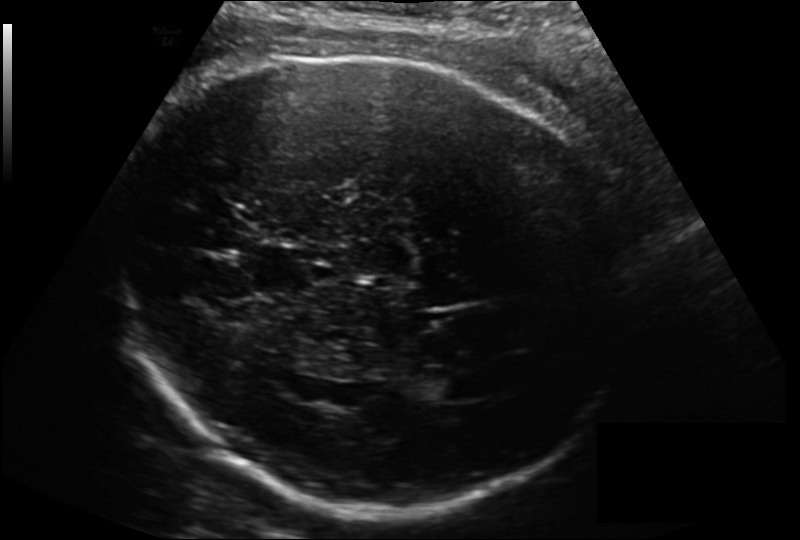
Fetal head ultrasound. Image width: 159.6 mm. Locate the lateral ventricle.

Lateral ventricle: [423,376,475,401]